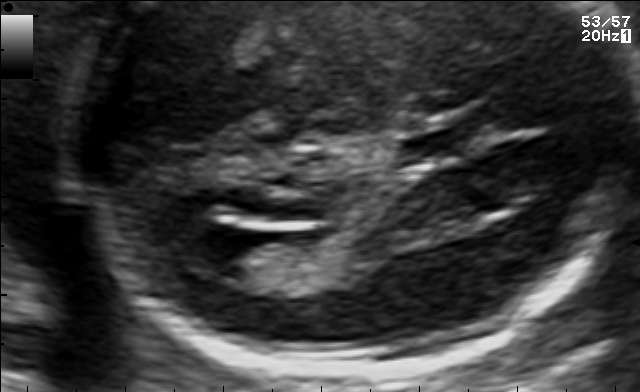
Fetal brain, trans-ventricular plane. Locate the cavum septum pellucidum (CSP) and lateral ventricle (LV), if visible. Give bounding boxes as [x1,y1,x2,y2].

CSP: [396,123,469,170]
Lateral ventricle: [167,212,260,281]